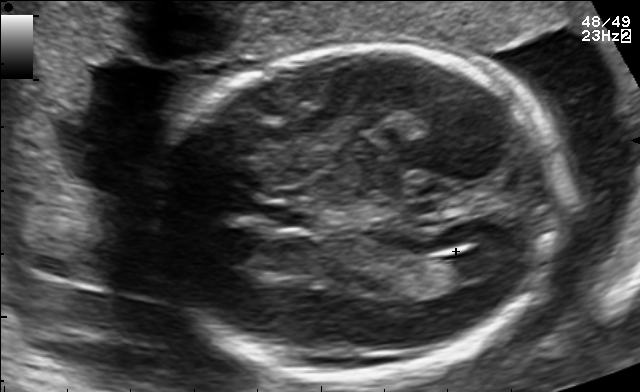
In this fetal brain, trans-ventricular plane, give the bounding box of the fetal head.

[158,43,573,384]